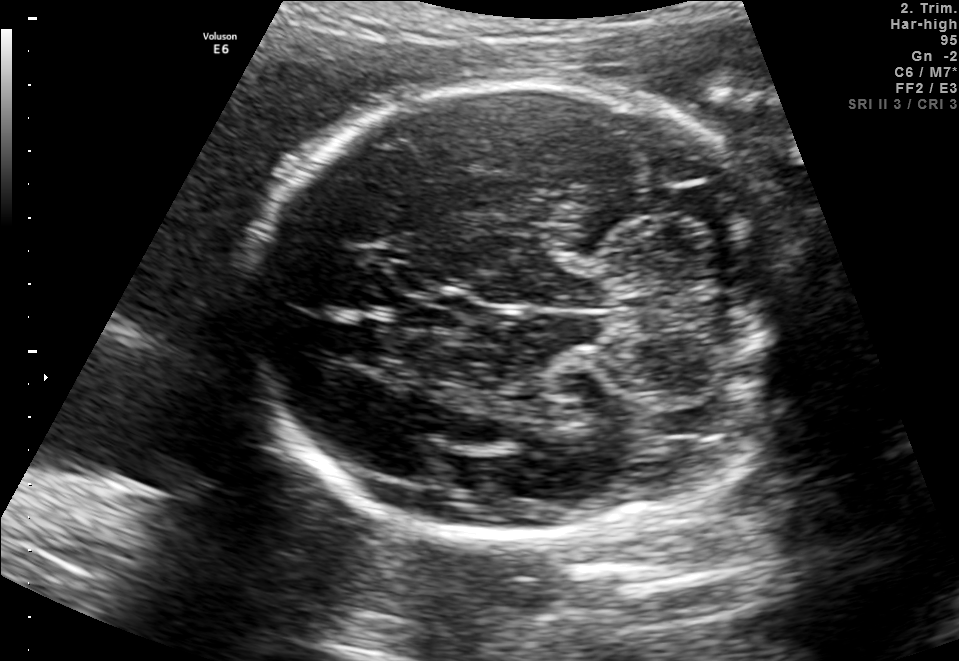
Fetal brain, trans-cerebellum plane. Locate the cavum septum pellucidum.

CSP: [402,292,466,332]